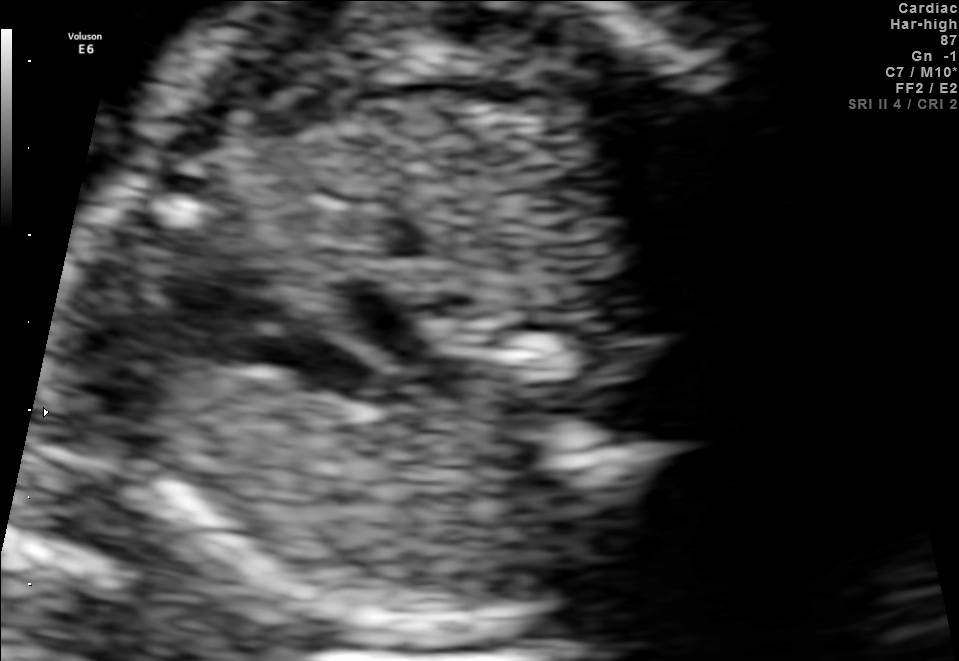
Classify this ultrasound image as one of these — fetal abdomen, fetal brain, fetal femur, fetal thorax, maternal cervix, or other. If it's fetal brain and one of the three standard brain planes (trans-thalamic, trans-cerebellum, trans-ventricular), name which.

Other